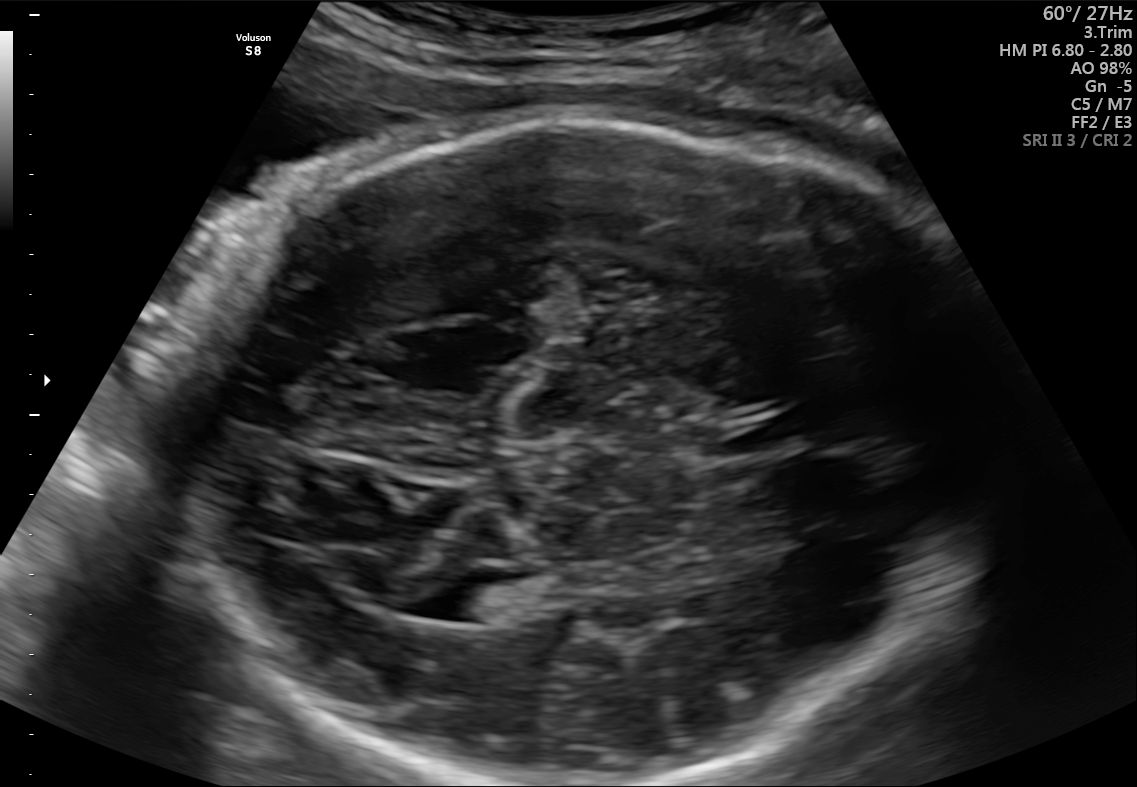
This is a 2D ultrasound frame. Does it show fetal abdomen, fetal brain, fetal femur, fetal thorax, maternal cervix, or other? If it's fetal brain and one of the three standard brain planes (trans-thalamic, trans-cerebellum, trans-ventricular), name which.

Fetal brain (trans-thalamic plane)